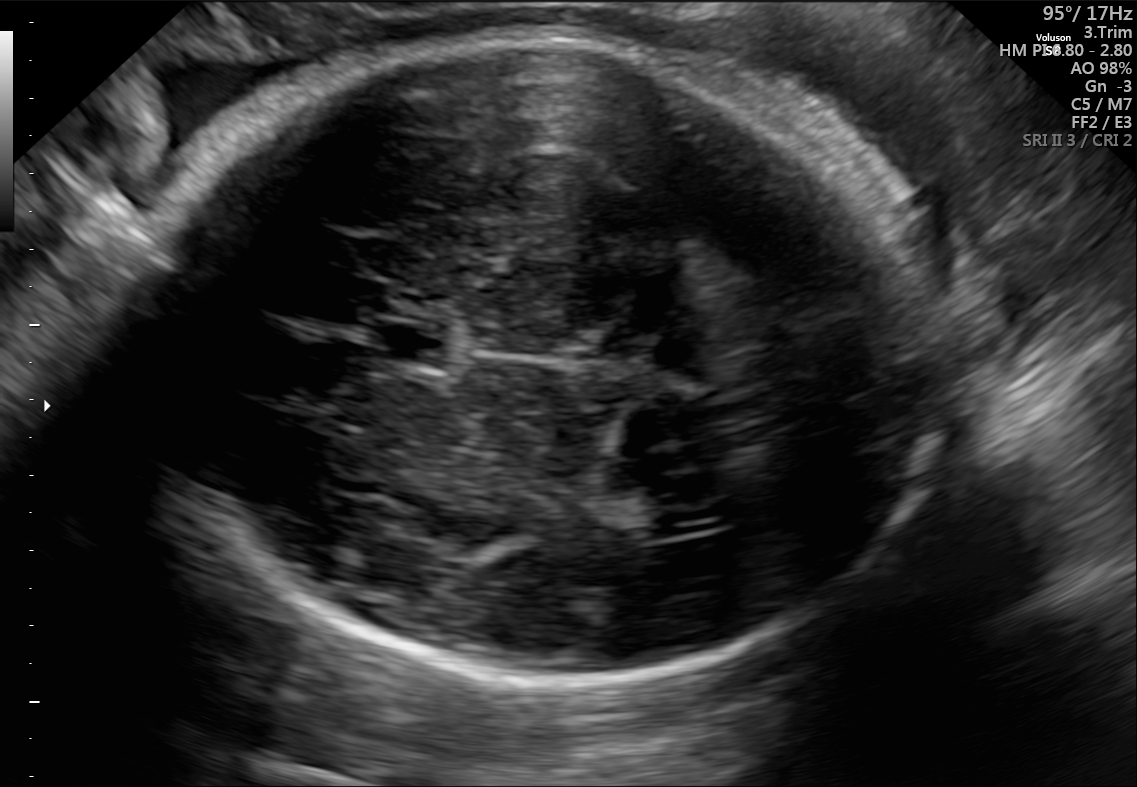
Fetal brain, trans-ventricular plane. Where is the cavum septum pellucidum?

CSP bounding box: [370,318,437,366]